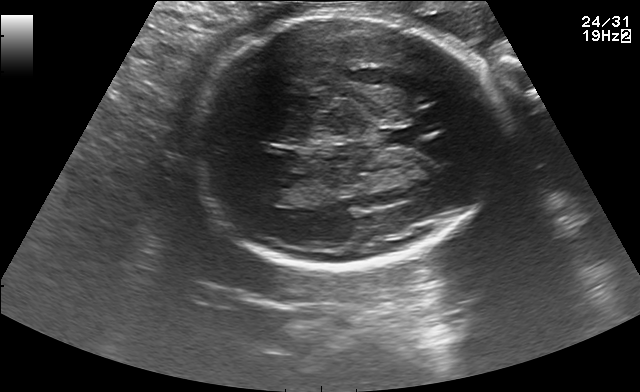
Classify this ultrasound image as one of these — fetal abdomen, fetal brain, fetal femur, fetal thorax, maternal cervix, or other. If it's fetal brain and one of the three standard brain planes (trans-thalamic, trans-cerebellum, trans-ventricular), name which.

Fetal brain (trans-thalamic plane)